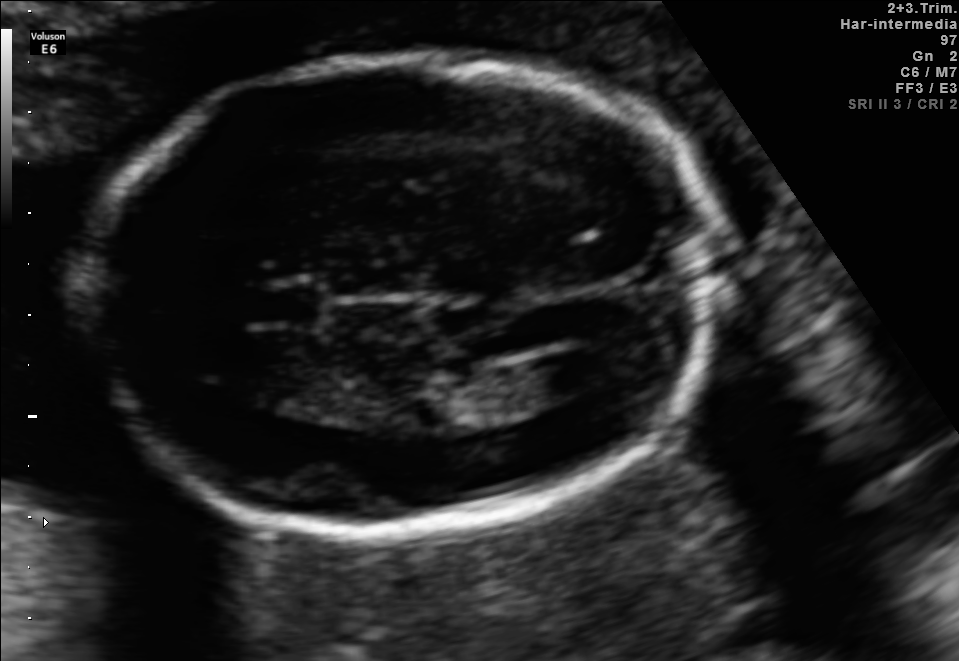
Fetal brain, trans-ventricular plane. Locate the cavum septum pellucidum.

CSP: [249,288,318,322]